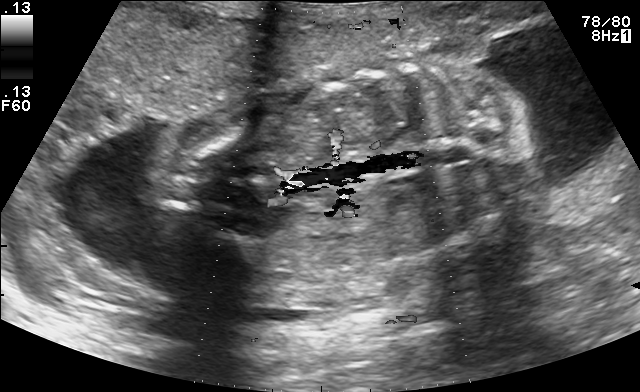
Classify this ultrasound image as one of these — fetal abdomen, fetal brain, fetal femur, fetal thorax, maternal cervix, or other. If it's fetal brain and one of the three standard brain planes (trans-thalamic, trans-cerebellum, trans-ventricular), name which.

Other